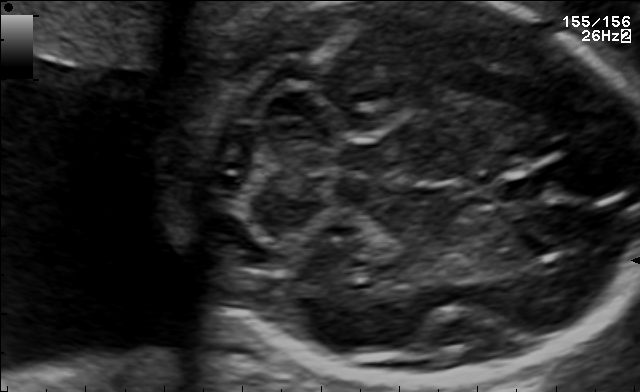
In this fetal brain, trans-cerebellum plane, give the bounding box of the cavum septum pellucidum.

[495,171,549,206]